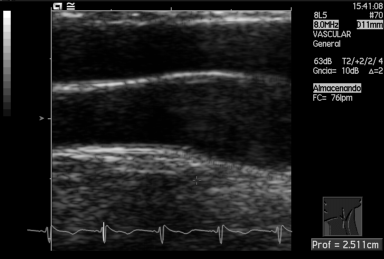
This is a 2D ultrasound frame. Does it show fetal abdomen, fetal brain, fetal femur, fetal thorax, maternal cervix, or other? If it's fetal brain and one of the three standard brain planes (trans-thalamic, trans-cerebellum, trans-ventricular), name which.

Other